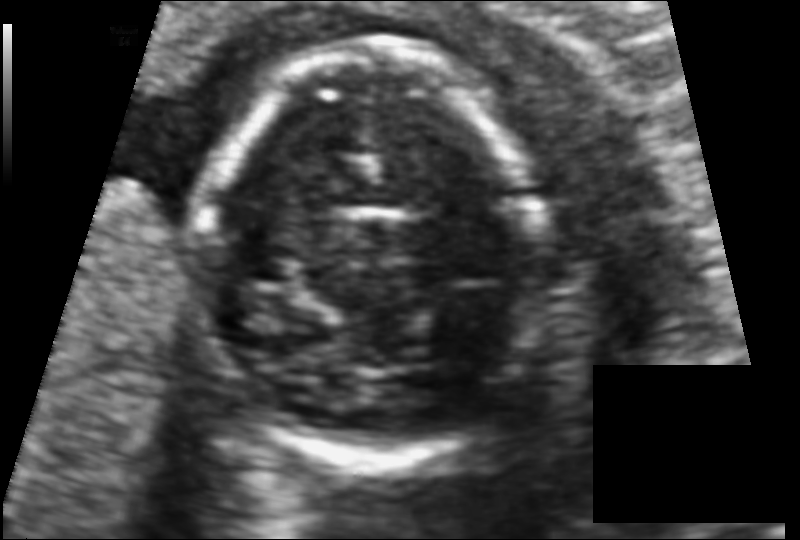
From this fetal ultrasound, estimate the head circumference (image width 74.5 mm).

Head circumference: 112.7 mm.